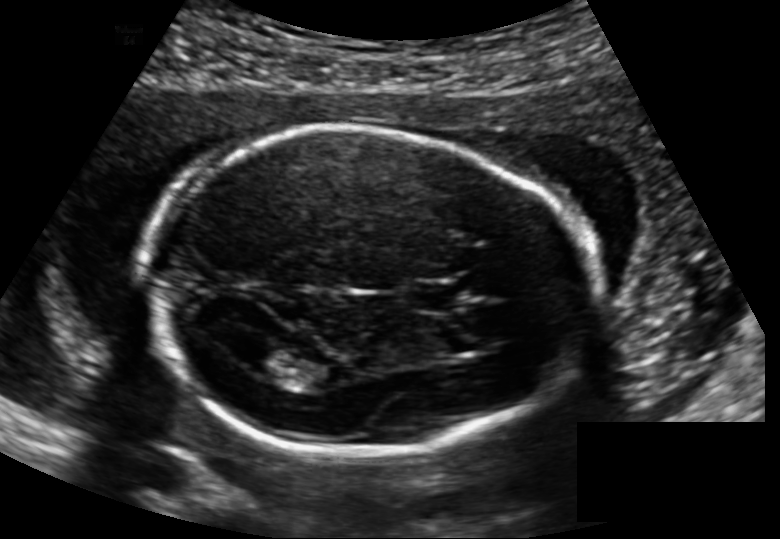
Fetal head ultrasound. Image width: 115.4 mm. Locate the fetal head.

Head: [143,126,583,456]